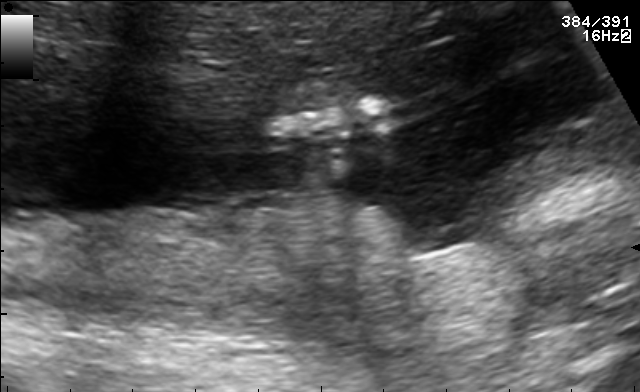
Which standard ultrasound plane is shown: fetal abdomen, fetal brain, fetal femur, fetal thorax, maternal cervix, or other? If it's fetal brain and one of the three standard brain planes (trans-thalamic, trans-cerebellum, trans-ventricular), name which.

Other